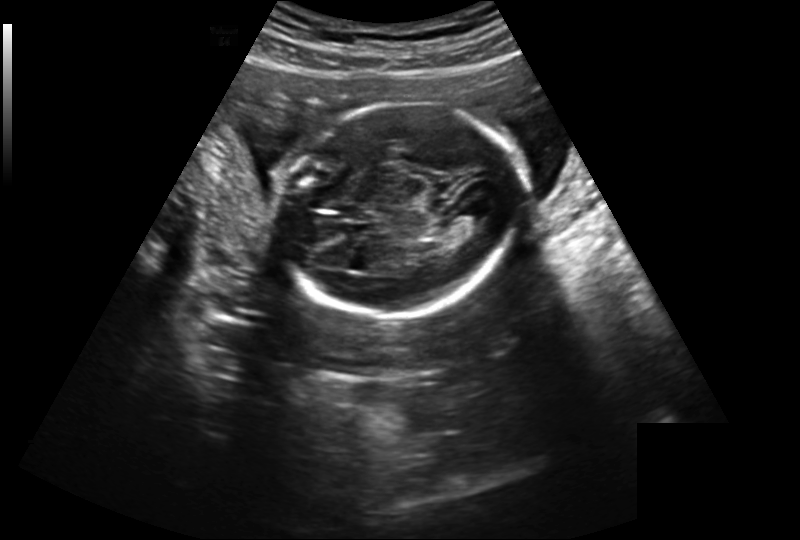
In this fetal head ultrasound, give the bounding box of the cavum septum pellucidum. Image width: 191.4 mm.

[340,203,369,218]